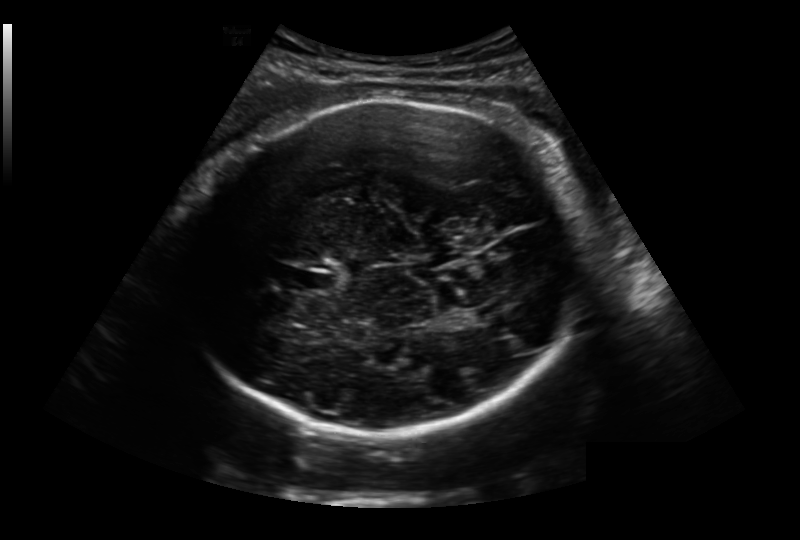
Estimate the fetal head circumference from this 2D ultrasound.

Head circumference: 278.9 mm (image width 188.7 mm).